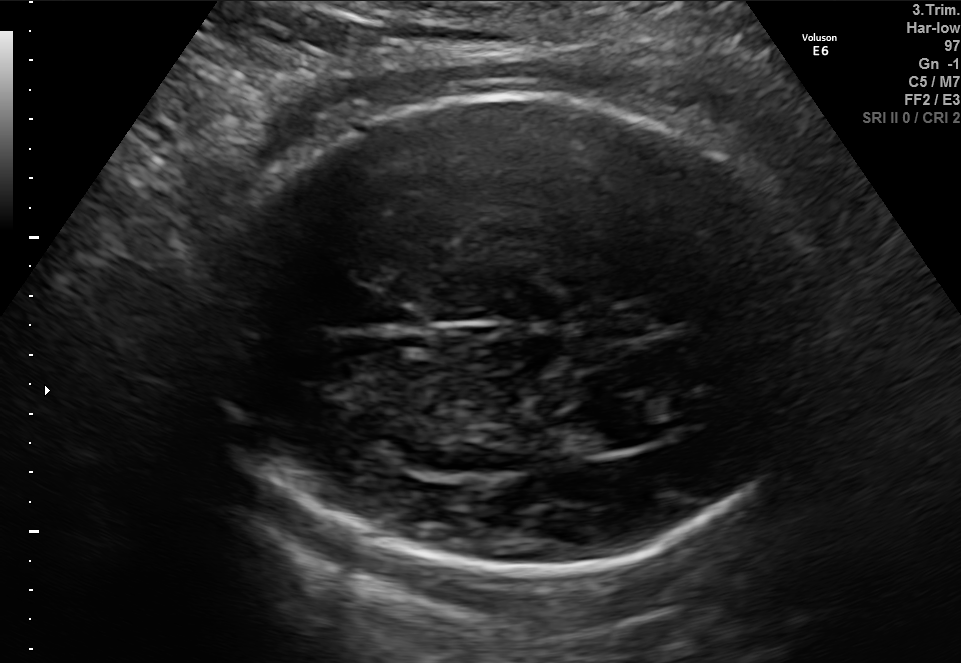
Fetal brain, trans-thalamic plane. Where is the lateral ventricle?

Lateral ventricle bounding box: [551,404,637,462]